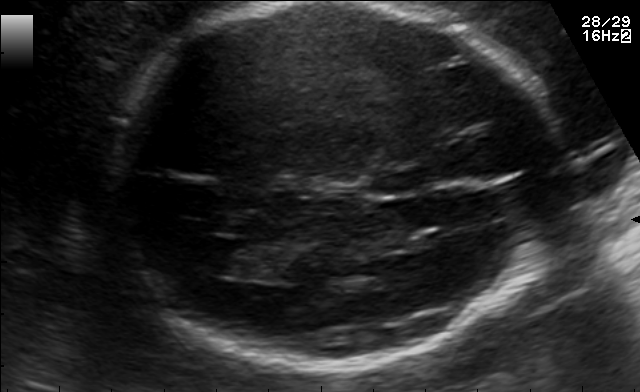
In this fetal brain, trans-ventricular plane, give the bounding box of the lateral ventricle.

[181,235,253,277]